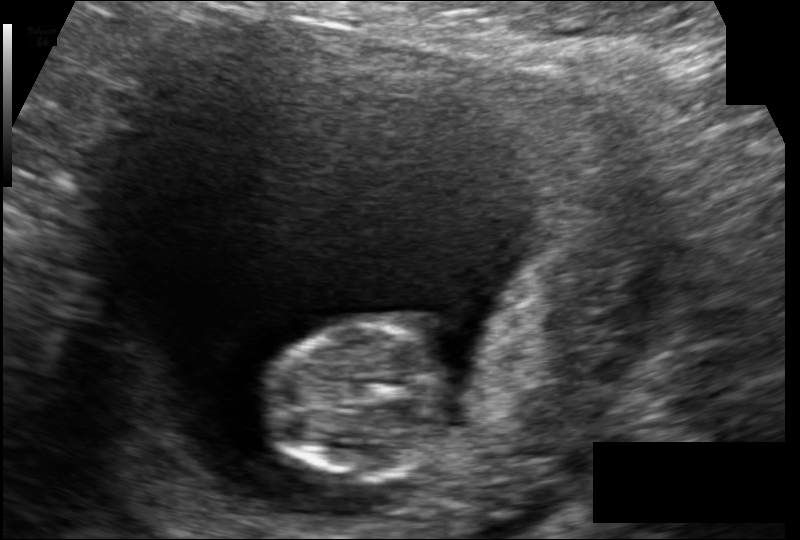
Estimate the fetal head circumference from this 2D ultrasound. Image width: 93.6 mm.

Head circumference: 65.7 mm.